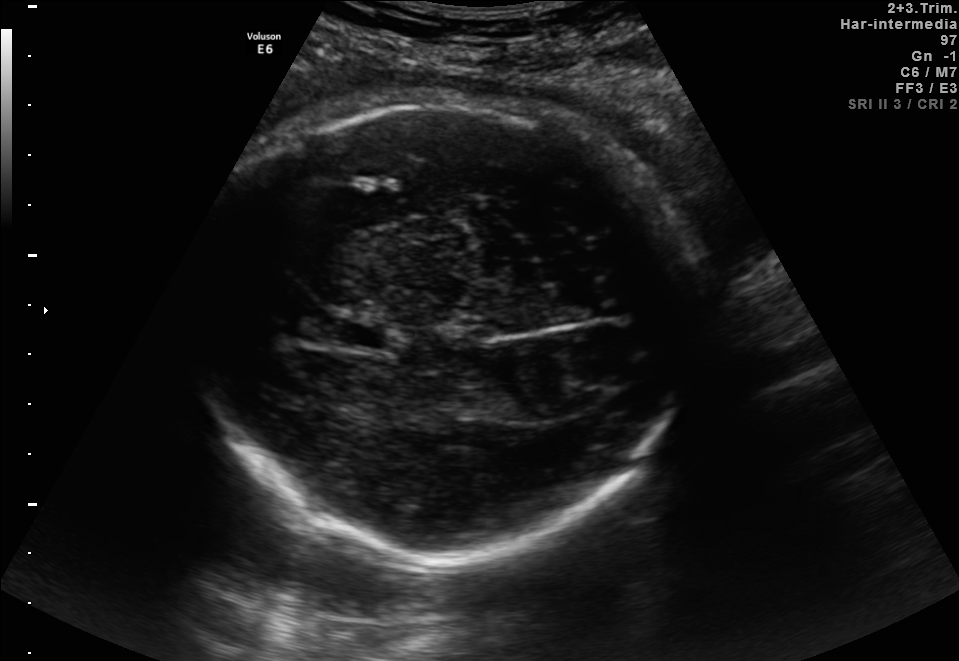
Fetal brain, trans-thalamic plane. Locate the fetal head.

Head: [188,100,689,559]